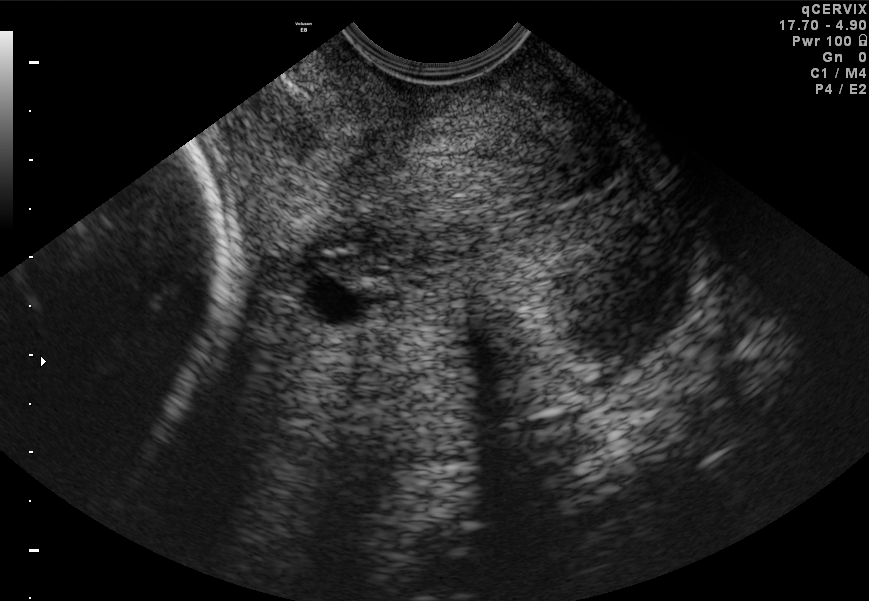
Which standard ultrasound plane is shown: fetal abdomen, fetal brain, fetal femur, fetal thorax, maternal cervix, or other? If it's fetal brain and one of the three standard brain planes (trans-thalamic, trans-cerebellum, trans-ventricular), name which.

Maternal cervix